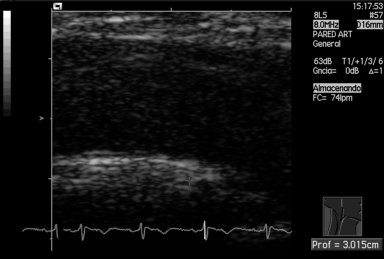
Identify the standard plane in this ultrasound image: fetal abdomen, fetal brain, fetal femur, fetal thorax, maternal cervix, or other. If it's fetal brain and one of the three standard brain planes (trans-thalamic, trans-cerebellum, trans-ventricular), name which.

Other